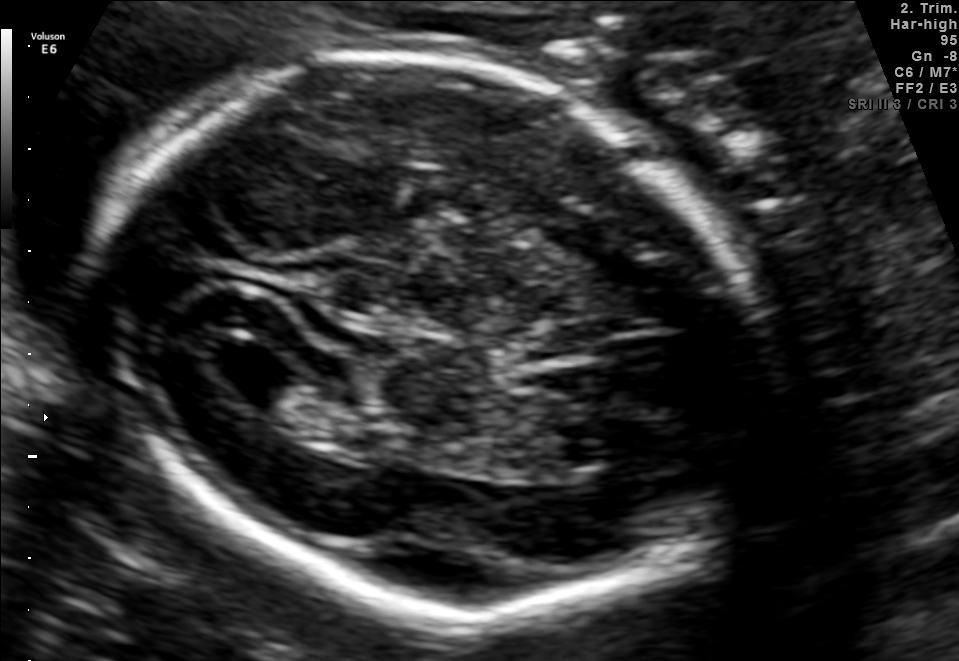
Fetal brain, trans-ventricular plane. Locate the fetal head and, if visible, the cavum septum pellucidum (CSP) and lateral ventricle (LV). Give bounding boxes as [x1,y1,x2,y2].

Head: [83,41,788,638]
Lateral ventricle: [199,324,301,414]